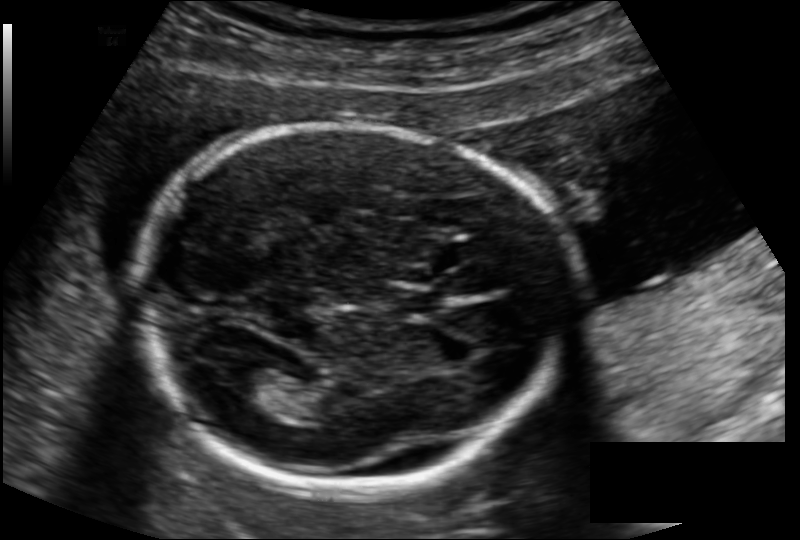
In this fetal head ultrasound, give the bounding box of the lateral ventricle. Image width: 107.6 mm.

[226,356,281,404]